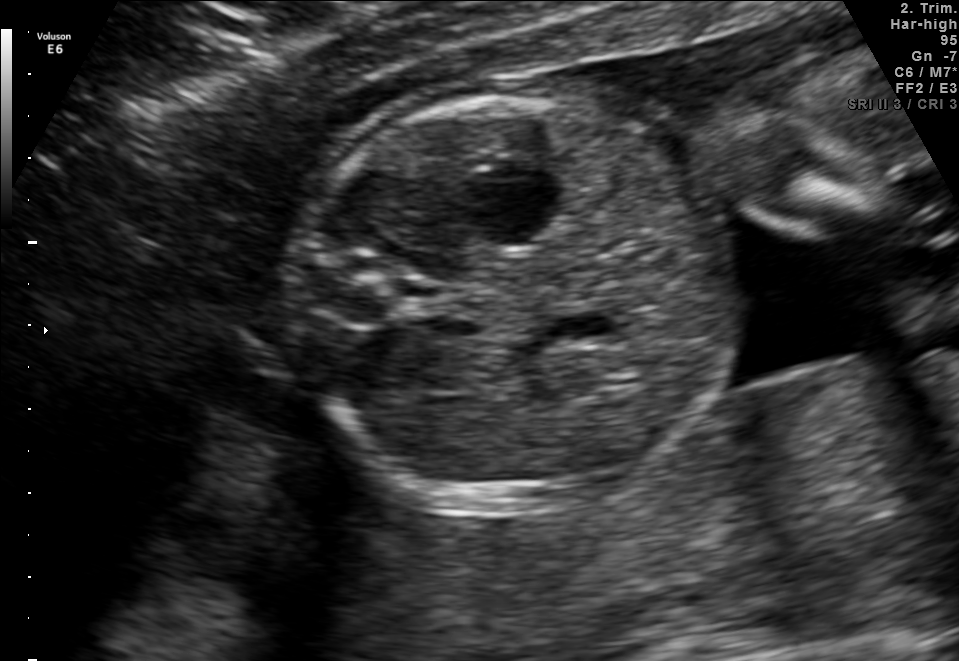
Identify the standard plane in this ultrasound image: fetal abdomen, fetal brain, fetal femur, fetal thorax, maternal cervix, or other. If it's fetal brain and one of the three standard brain planes (trans-thalamic, trans-cerebellum, trans-ventricular), name which.

Fetal abdomen